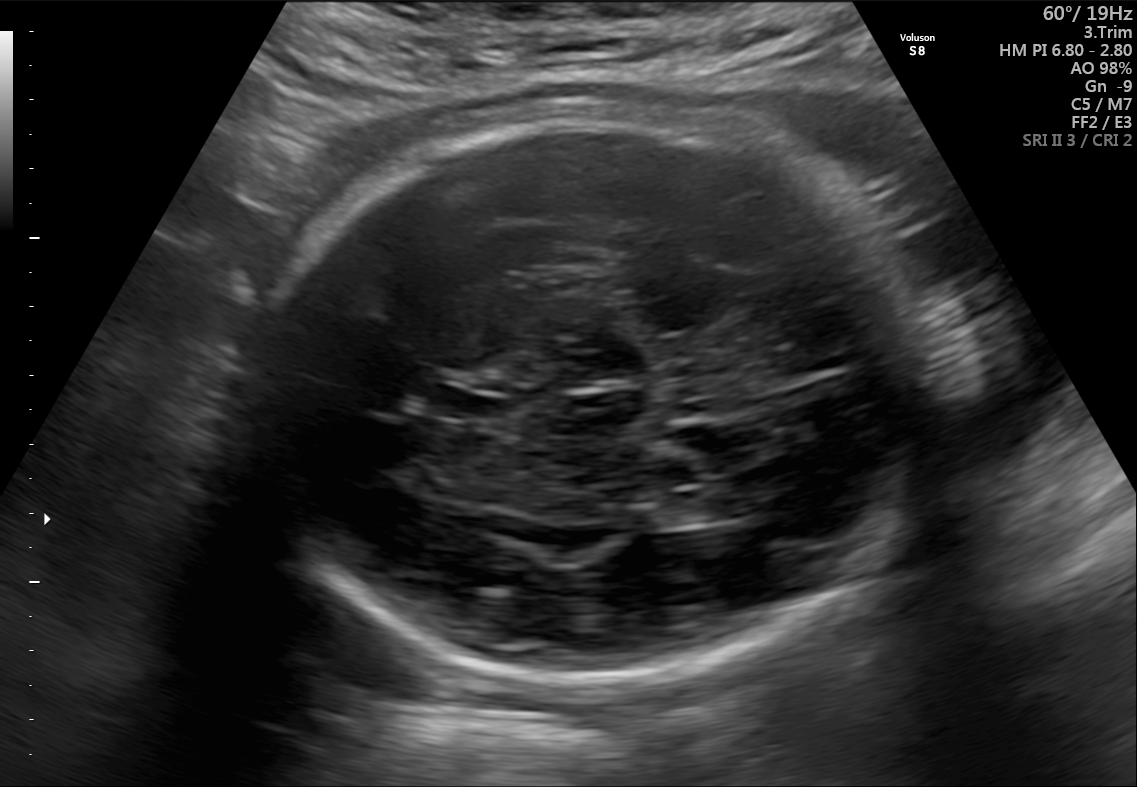
Which standard ultrasound plane is shown: fetal abdomen, fetal brain, fetal femur, fetal thorax, maternal cervix, or other? If it's fetal brain and one of the three standard brain planes (trans-thalamic, trans-cerebellum, trans-ventricular), name which.

Fetal brain (trans-ventricular plane)